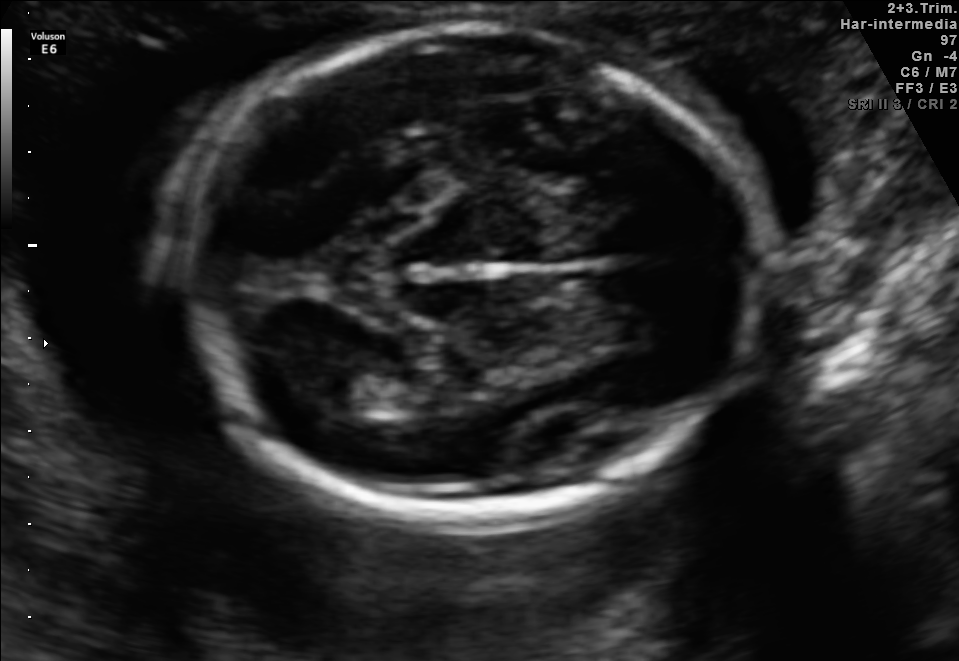
Fetal brain, trans-thalamic plane. Give [x1,y1,x2,y2] bounding boxes for each visible structure among: fetal head, CSP, LV.

Head: [183,27,768,518]
Lateral ventricle: [318,367,414,419]